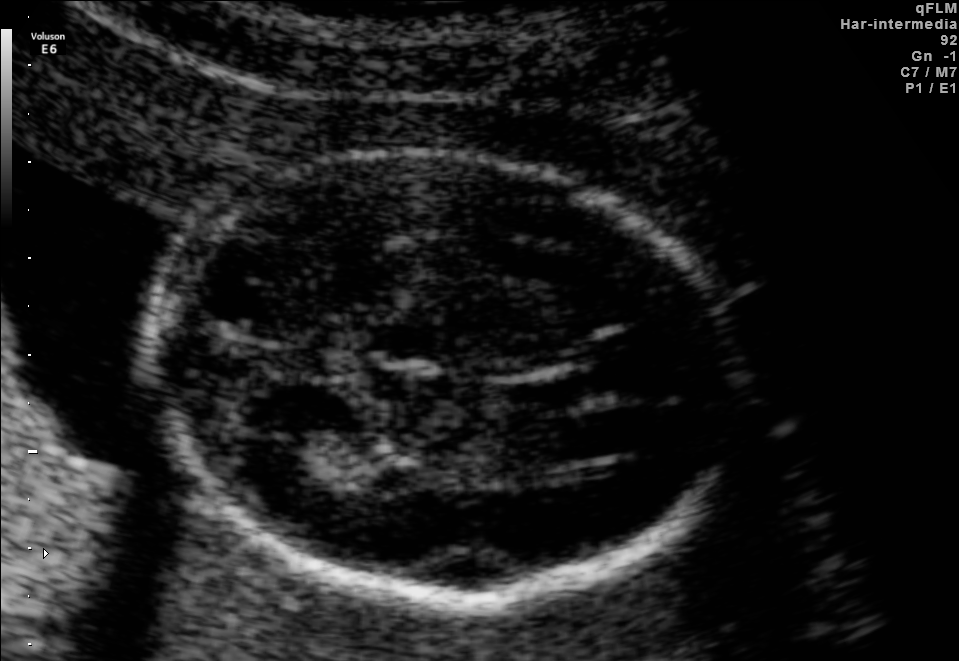
In this fetal brain, trans-thalamic plane, give bounding boxes for the head outline, cavum septum pellucidum (CSP), and lateral ventricle (LV), where visible.

Head: [147,155,738,596]